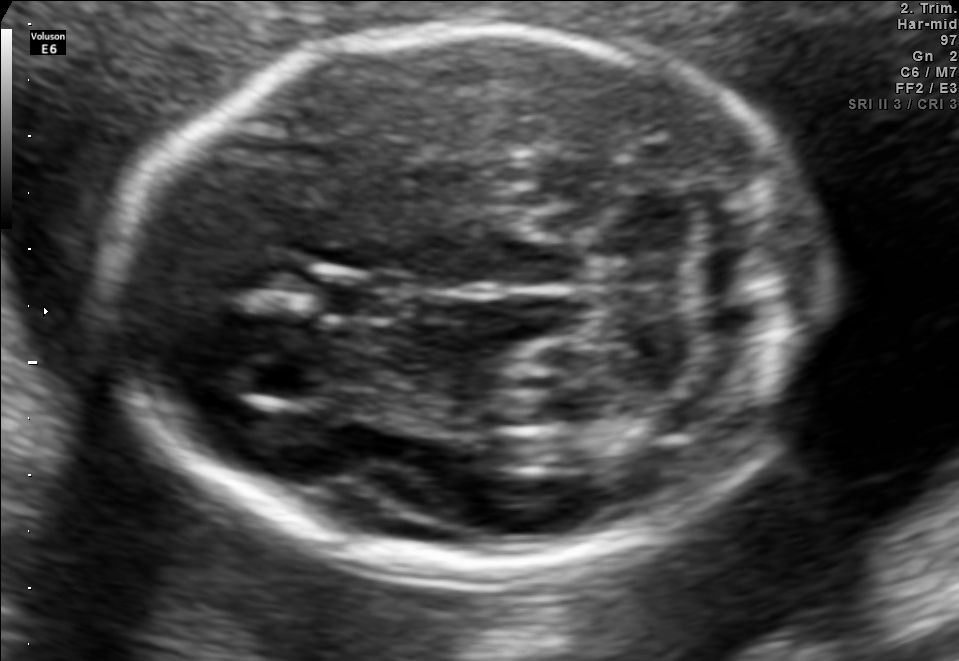
Fetal brain, trans-cerebellum plane. Locate the fetal head and, if visible, the cavum septum pellucidum (CSP) and lateral ventricle (LV). Give bounding boxes as [x1,y1,x2,y2].

Head: [111,26,826,573]
CSP: [321,275,405,321]